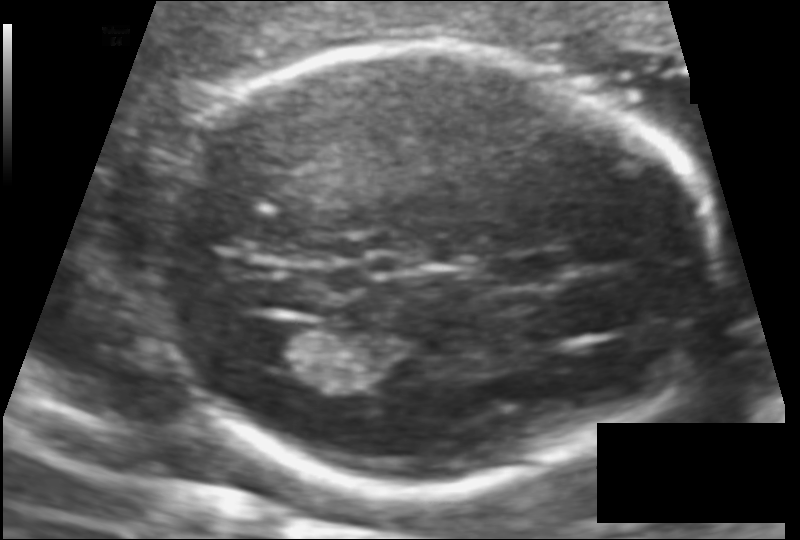
Fetal head ultrasound. Image width: 84.7 mm. Locate the cavum septum pellucidum.

CSP: [487,247,574,293]